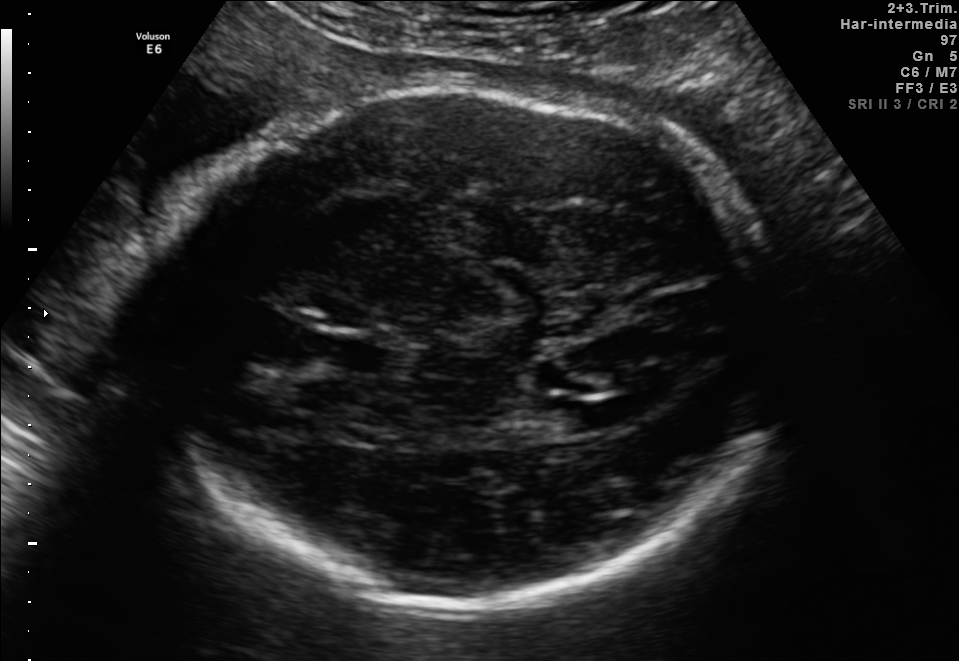
In this fetal brain, trans-ventricular plane, give the bounding box of the fetal head.

[132,75,797,606]